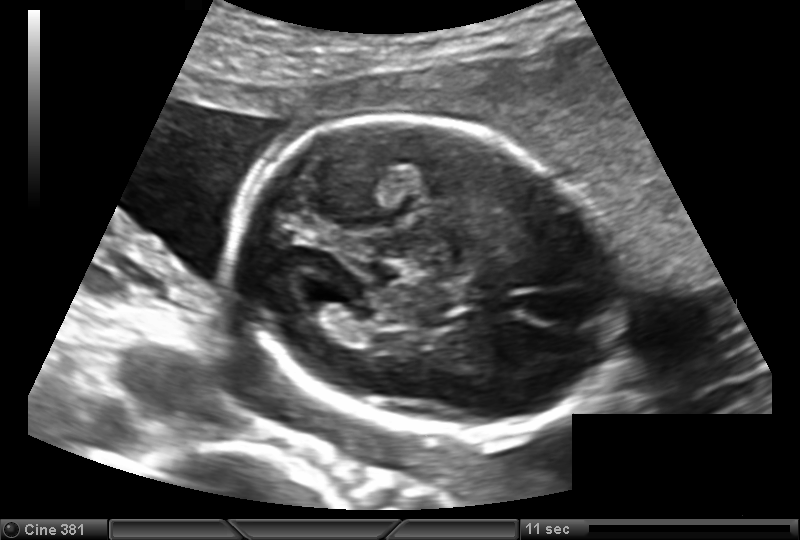
Fetal head ultrasound. Image width: 111.0 mm. Locate the fetal head.

Head: [234,119,620,439]